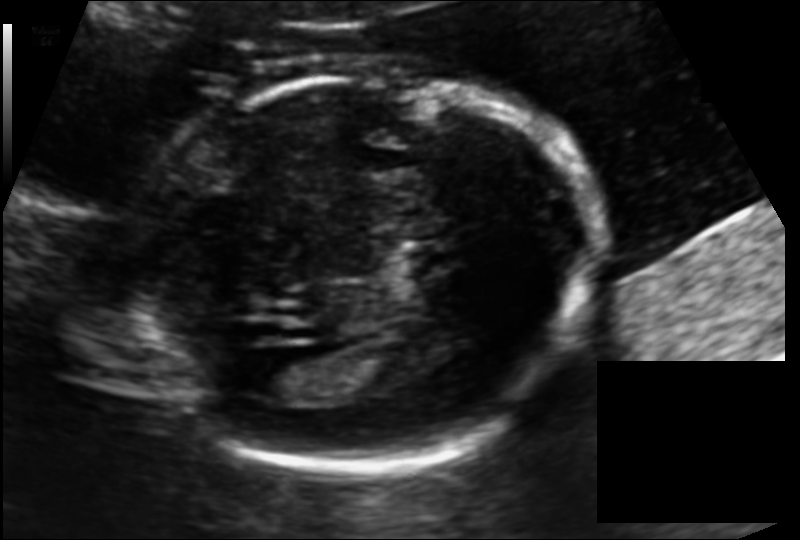
Fetal head ultrasound. Image width: 99.9 mm. Give [x1,y1,x2,y2] bounding boxes for each visible structure among: fetal head, CSP, LV.

Head: [122,74,596,468]
Lateral ventricle: [258,358,323,397]